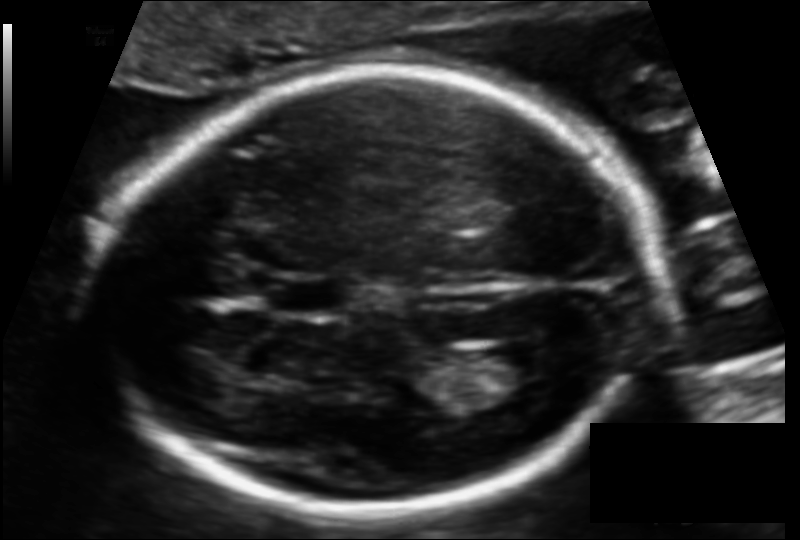
Estimate the fetal head circumference from this 2D ultrasound. Image width: 89.8 mm.

Head circumference: 186.5 mm.